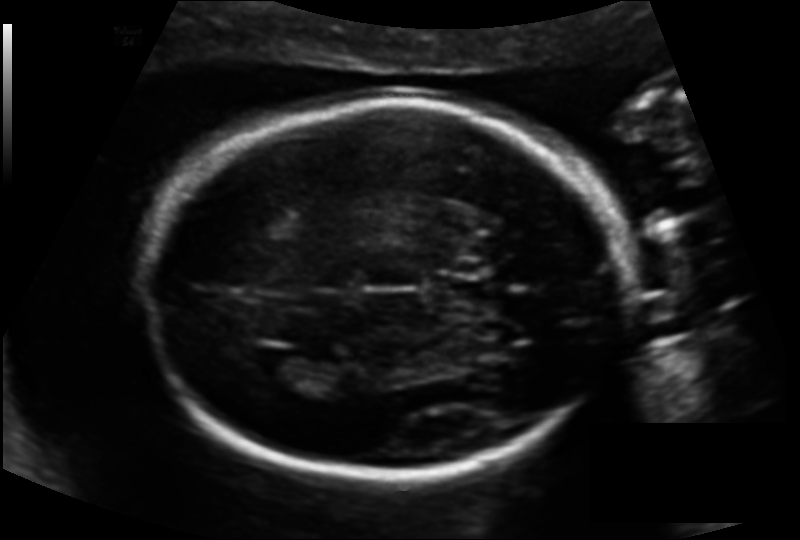
Fetal head ultrasound. Image width: 107.7 mm. Locate the lateral ventricle.

Lateral ventricle: [241,338,315,392]